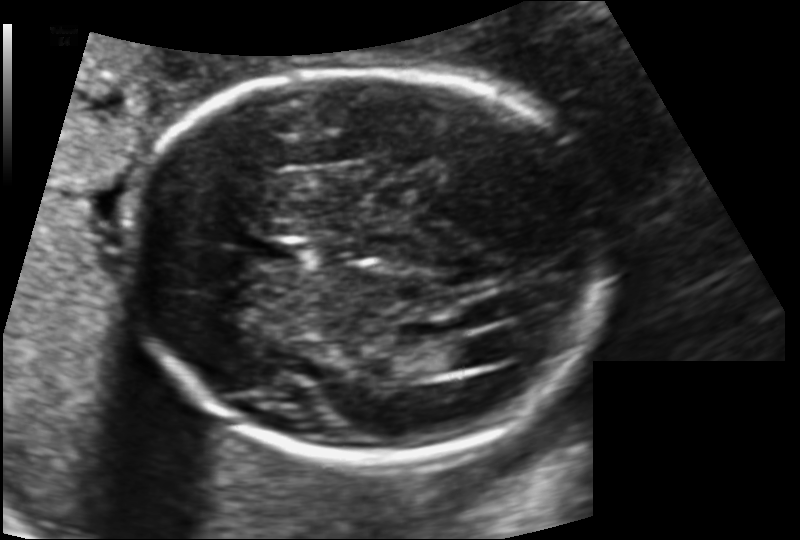
In this fetal head ultrasound, give the bounding box of the fetal head. Image width: 107.8 mm.

[123,68,611,457]